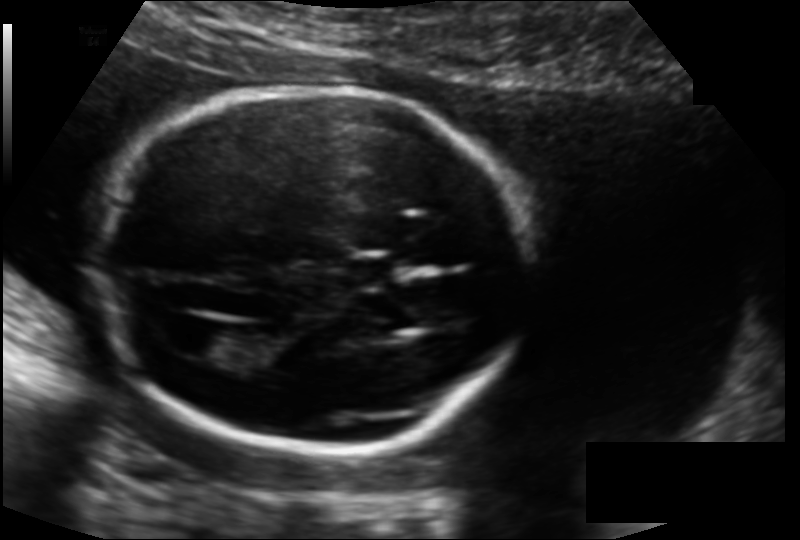
Fetal head ultrasound. Image width: 107.7 mm. Locate the fetal head and, if visible, the cavum septum pellucidum (CSP) and lateral ventricle (LV). Give bounding boxes as [x1,y1,x2,y2].

Head: [93,86,526,451]
CSP: [345,255,400,287]
Lateral ventricle: [170,318,235,364]